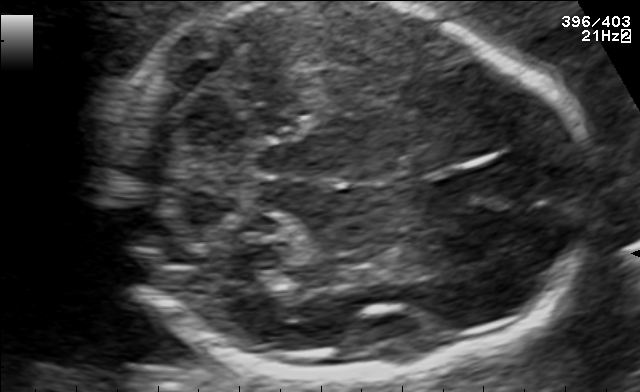
Fetal brain, trans-cerebellum plane. Give [x1,y1,x2,y2] bounding boxes for each visible structure among: fetal head, CSP, LV.

Head: [101,2,590,378]